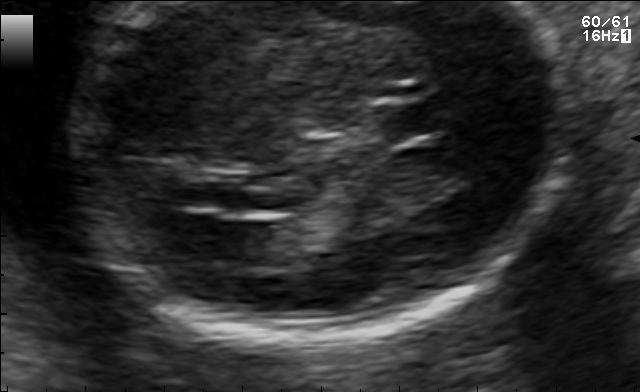
Fetal brain, trans-ventricular plane. Where is the cavum septum pellucidum?

CSP bounding box: [379,94,458,144]